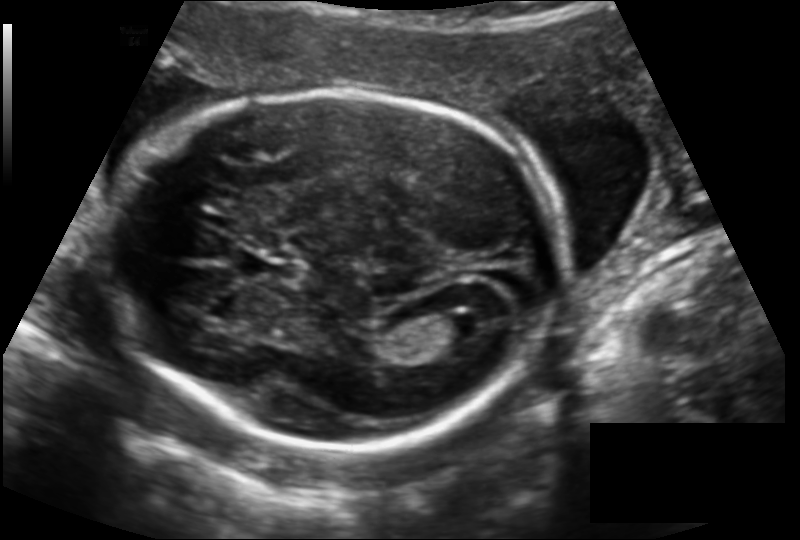
Estimate the fetal head circumference from this 2D ultrasound.

Head circumference: 185.9 mm (image width 113.5 mm).